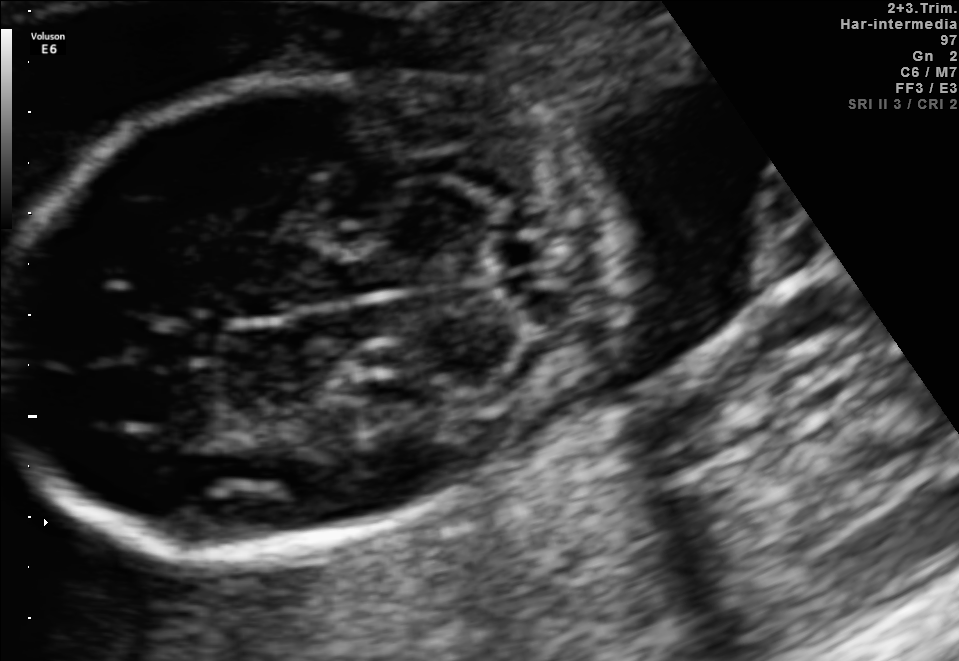
Which standard ultrasound plane is shown: fetal abdomen, fetal brain, fetal femur, fetal thorax, maternal cervix, or other? If it's fetal brain and one of the three standard brain planes (trans-thalamic, trans-cerebellum, trans-ventricular), name which.

Fetal brain (trans-cerebellum plane)